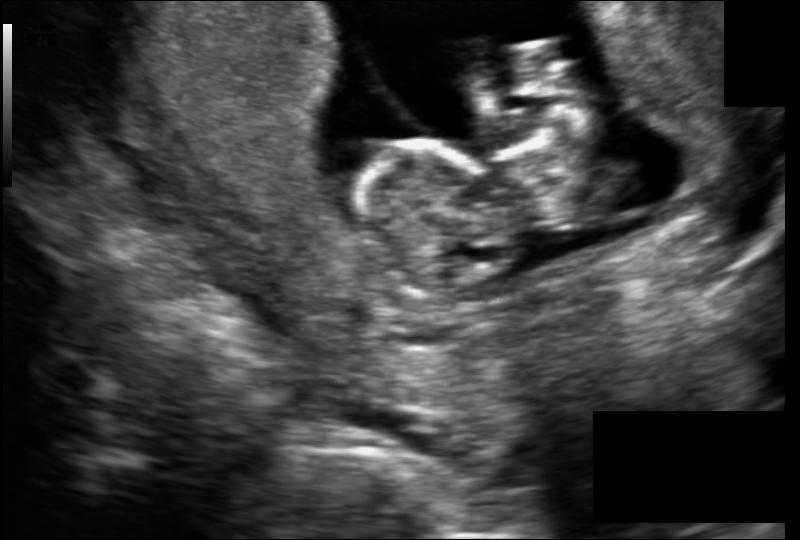
Fetal head ultrasound. Image width: 97.2 mm. Locate the fetal head.

Head: [355,139,510,297]